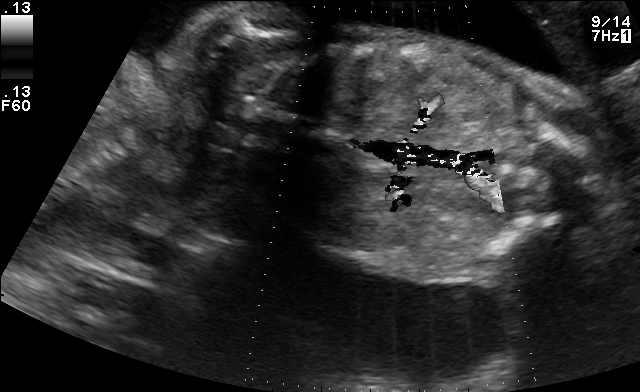
Identify the standard plane in this ultrasound image: fetal abdomen, fetal brain, fetal femur, fetal thorax, maternal cervix, or other. If it's fetal brain and one of the three standard brain planes (trans-thalamic, trans-cerebellum, trans-ventricular), name which.

Other